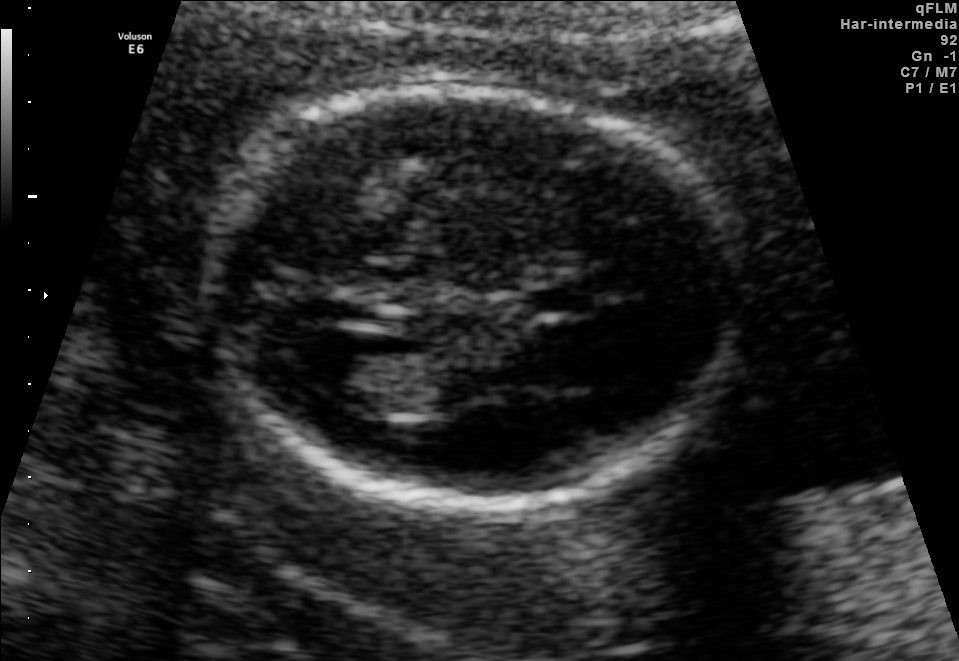
Fetal brain, trans-ventricular plane. Where is the fetal head?

Head bounding box: [183,78,772,515]